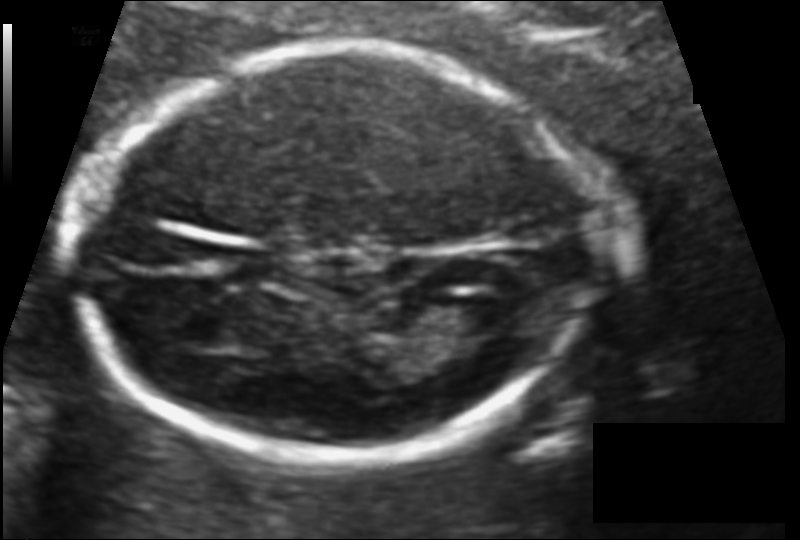
In this fetal head ultrasound, give the bounding box of the lateral ventricle. Image width: 81.3 mm.

[436,294,507,336]